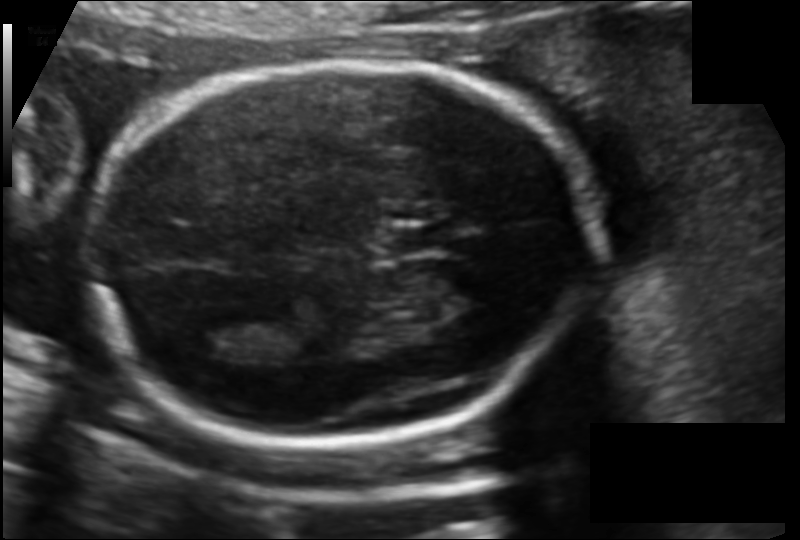
Measure the fetal head circumference shown in this ultrasound image. Image width: 96.2 mm.

Head circumference: 174.1 mm.